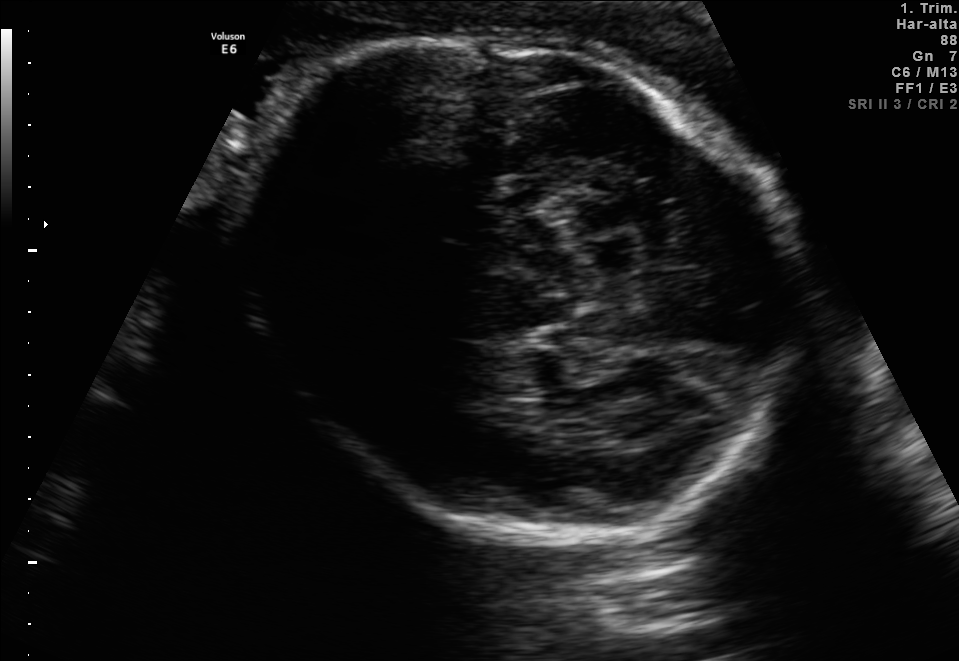
In this fetal brain, trans-thalamic plane, give bounding boxes for the head outline, cavum septum pellucidum (CSP), and lateral ventricle (LV), where visible.

Head: [240,30,795,529]